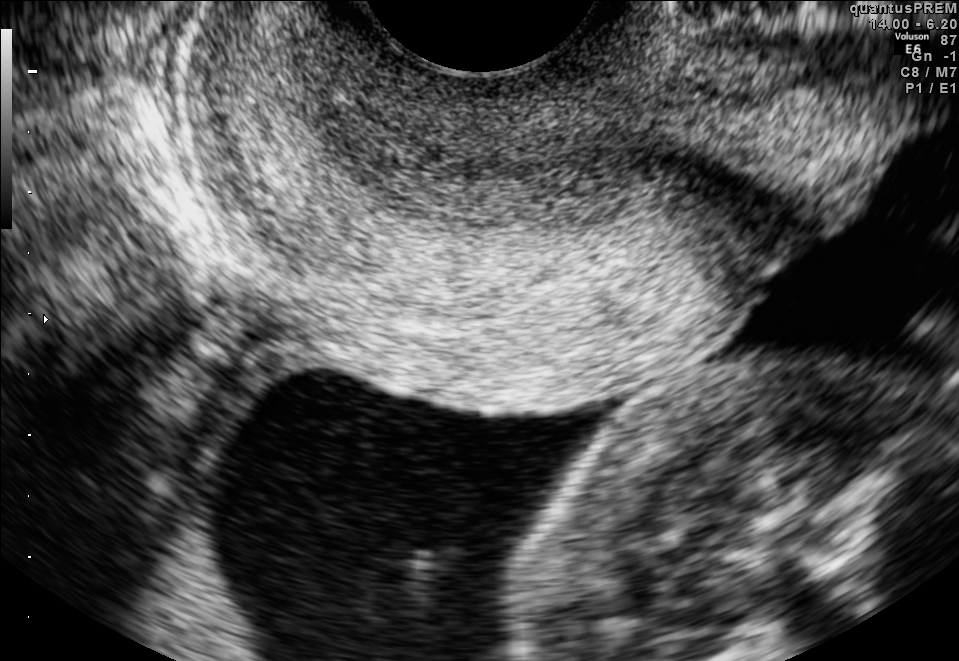
Identify the standard plane in this ultrasound image: fetal abdomen, fetal brain, fetal femur, fetal thorax, maternal cervix, or other. If it's fetal brain and one of the three standard brain planes (trans-thalamic, trans-cerebellum, trans-ventricular), name which.

Maternal cervix